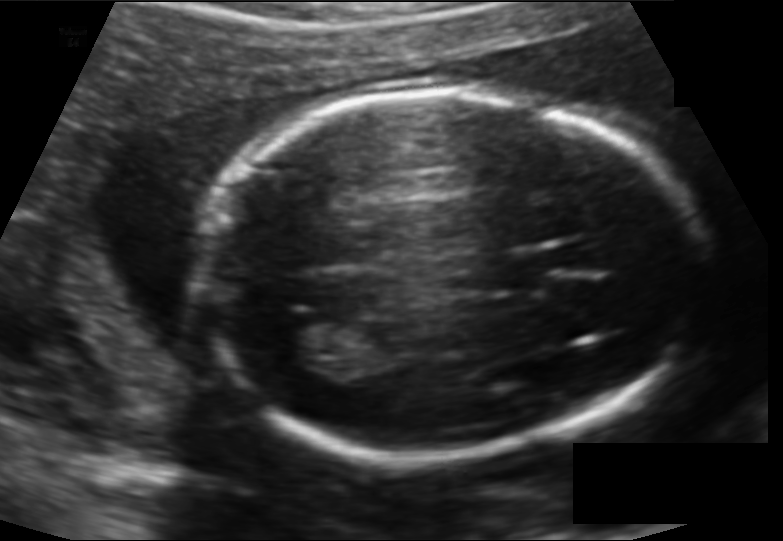
In this fetal head ultrasound, give bounding boxes for the head outline, cavum septum pellucidum (CSP), and lateral ventricle (LV), where visible. Image width: 100.2 mm.

Head: [191,92,698,455]
CSP: [483,251,545,292]
Lateral ventricle: [264,308,343,370]